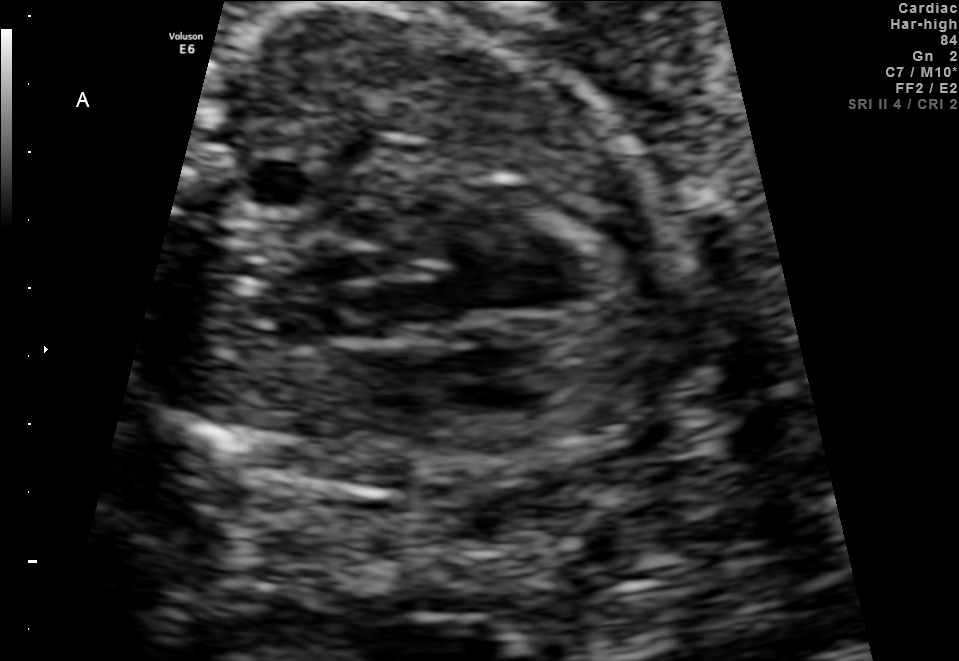
This is a 2D ultrasound frame. Does it show fetal abdomen, fetal brain, fetal femur, fetal thorax, maternal cervix, or other? If it's fetal brain and one of the three standard brain planes (trans-thalamic, trans-cerebellum, trans-ventricular), name which.

Fetal thorax